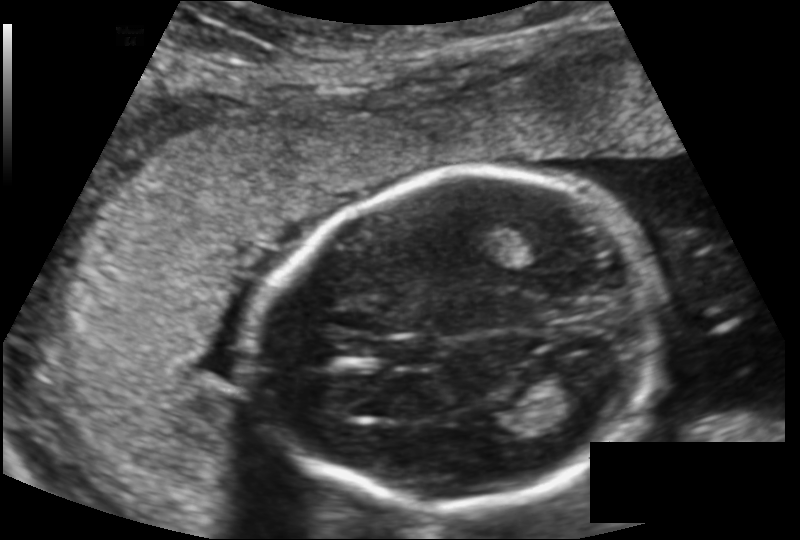
Fetal head ultrasound. Image width: 119.2 mm. Locate the fetal head and, if visible, the cavum septum pellucidum (CSP) and lateral ventricle (LV). Give bounding boxes as [x1,y1,x2,y2].

Head: [249,175,657,507]
CSP: [384,334,443,369]
Lateral ventricle: [540,349,615,417]